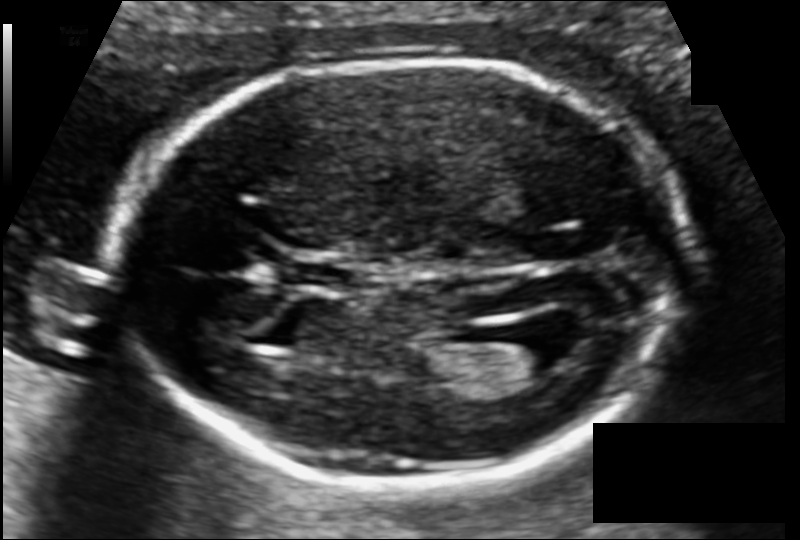
In this fetal head ultrasound, give bounding boxes for the head outline, cavum septum pellucidum (CSP), and lateral ventricle (LV), where visible. Image width: 82.9 mm.

Head: [115,60,683,484]
CSP: [288,262,347,287]
Lateral ventricle: [493,311,590,388]